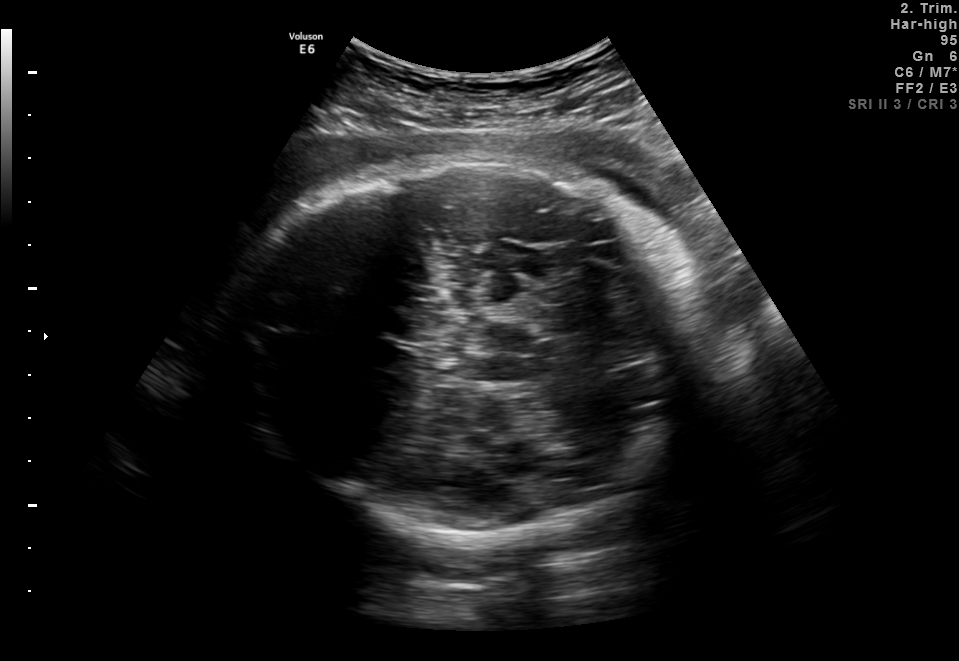
Fetal brain, trans-thalamic plane. Locate the fetal head and, if visible, the cavum septum pellucidum (CSP) and lateral ventricle (LV). Give bounding boxes as [x1,y1,x2,y2].

Head: [225,158,706,535]